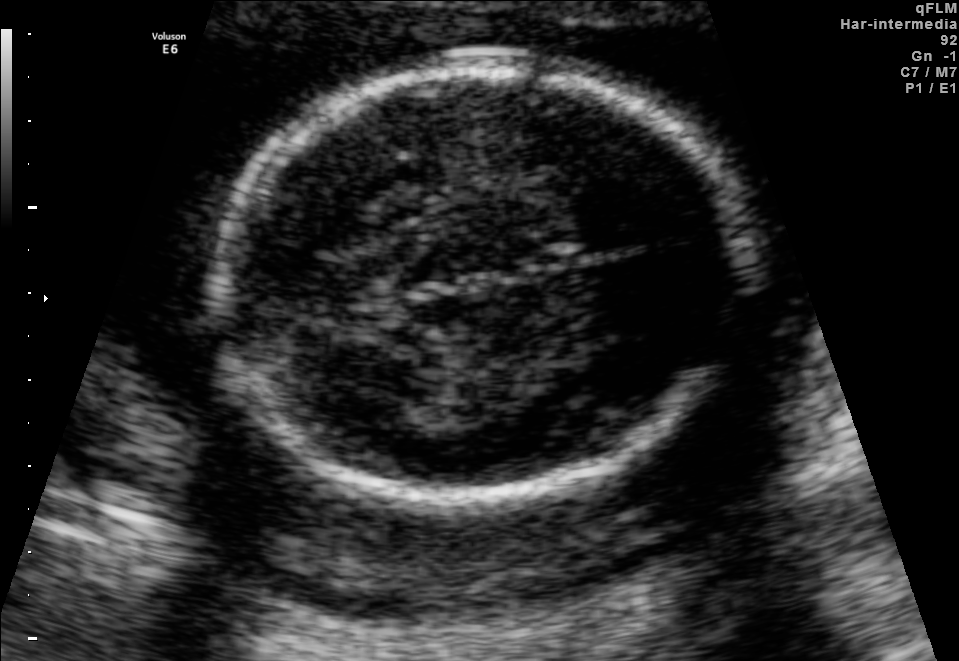
Identify the standard plane in this ultrasound image: fetal abdomen, fetal brain, fetal femur, fetal thorax, maternal cervix, or other. If it's fetal brain and one of the three standard brain planes (trans-thalamic, trans-cerebellum, trans-ventricular), name which.

Fetal brain (trans-thalamic plane)